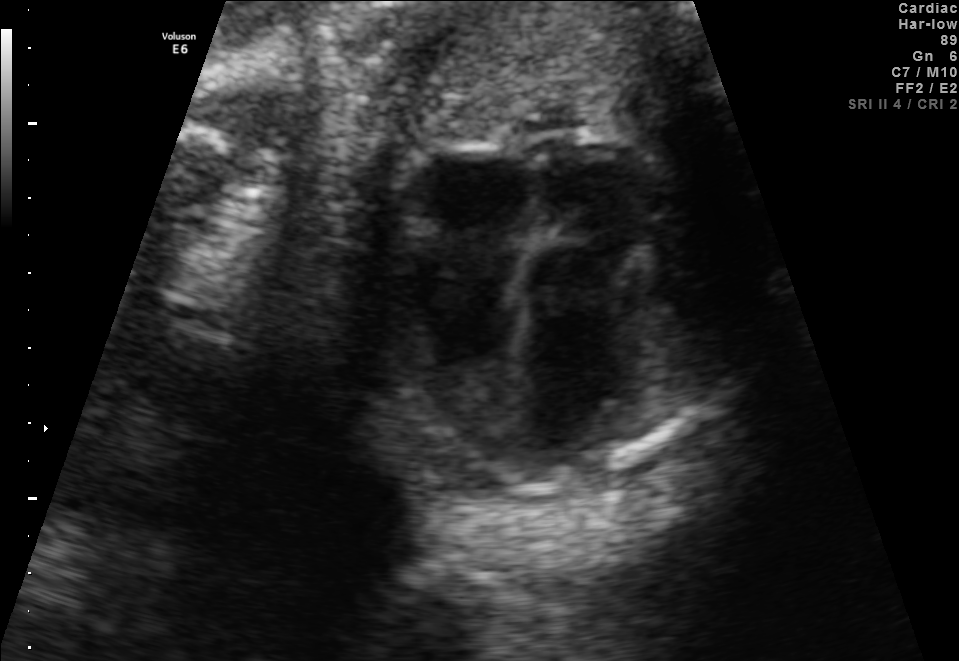
This is a 2D ultrasound frame. Does it show fetal abdomen, fetal brain, fetal femur, fetal thorax, maternal cervix, or other? If it's fetal brain and one of the three standard brain planes (trans-thalamic, trans-cerebellum, trans-ventricular), name which.

Fetal thorax